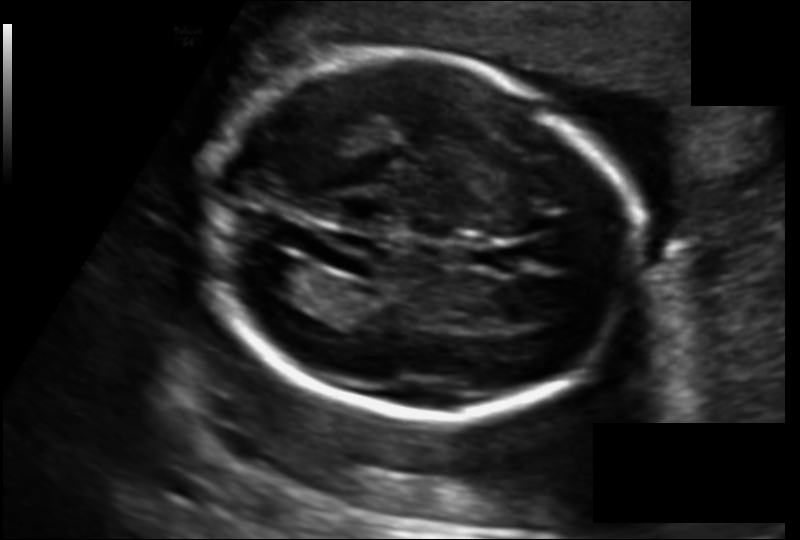
Fetal head ultrasound. Image width: 107.9 mm. Locate the cavum septum pellucidum.

CSP: [465,242,520,272]